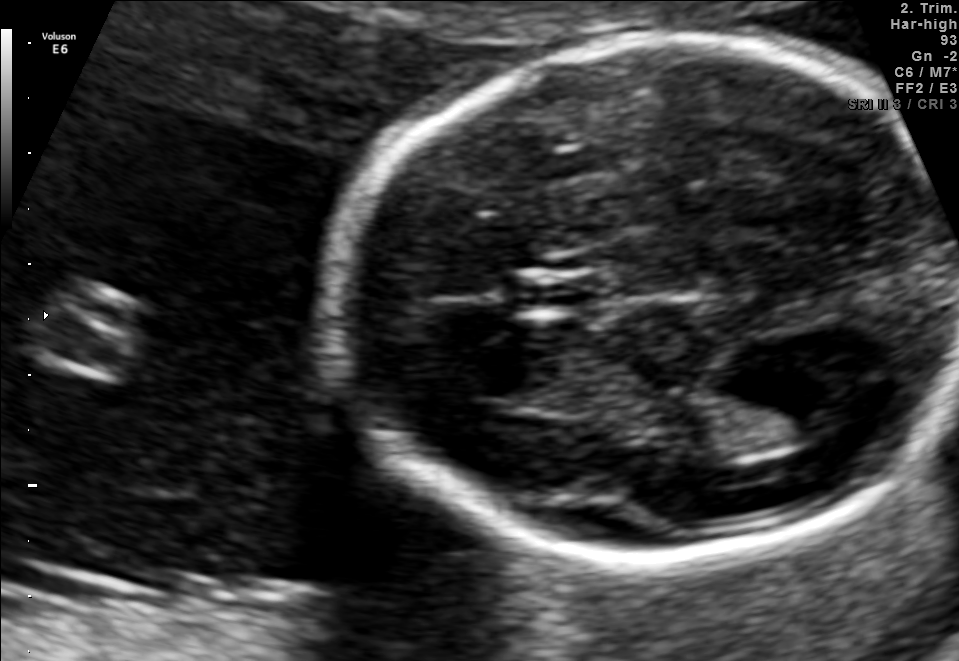
Fetal brain, trans-thalamic plane. Give [x1,y1,x2,y2] bounding boxes for each visible structure among: fetal head, CSP, LV.

Head: [334,34,951,557]
CSP: [512,273,602,311]
Lateral ventricle: [696,373,843,467]